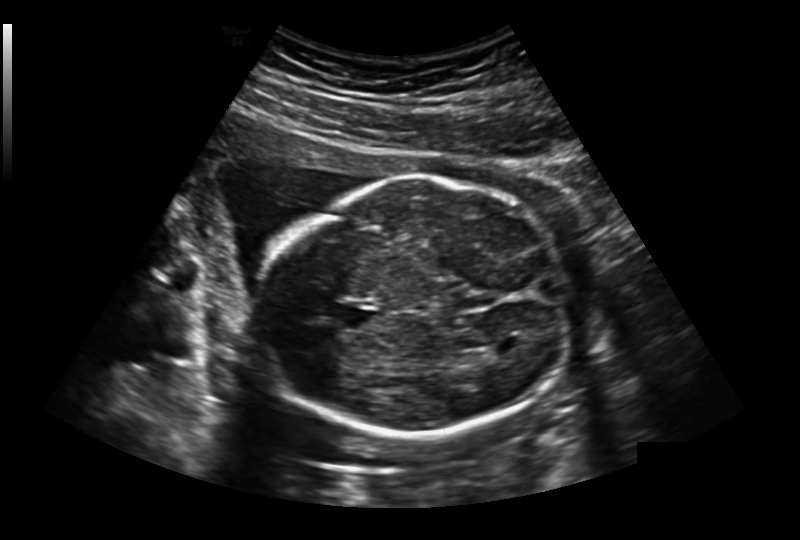
Fetal head ultrasound. Image width: 188.6 mm. Give [x1,y1,x2,y2] bounding boxes for each visible structure among: fetal head, CSP, LV.

Head: [256,176,571,440]
CSP: [336,304,375,330]